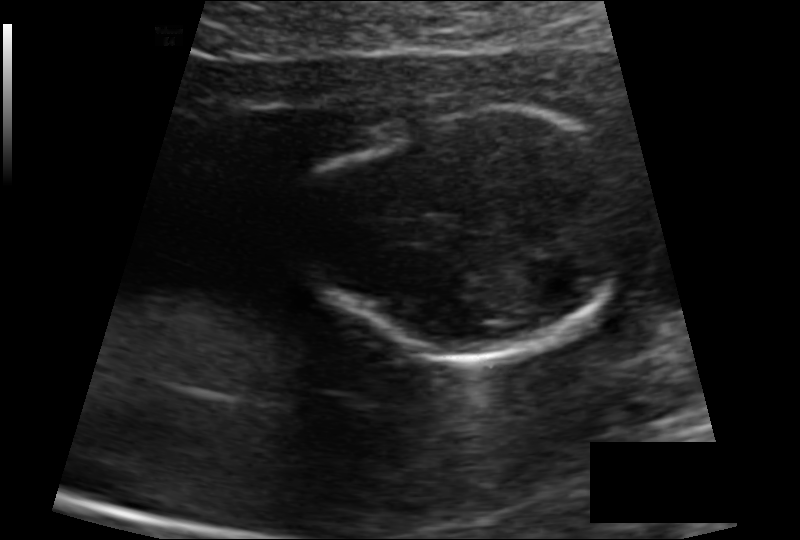
Estimate the fetal head circumference from this 2D ultrasound.

Head circumference: 102.8 mm (image width 87.9 mm).